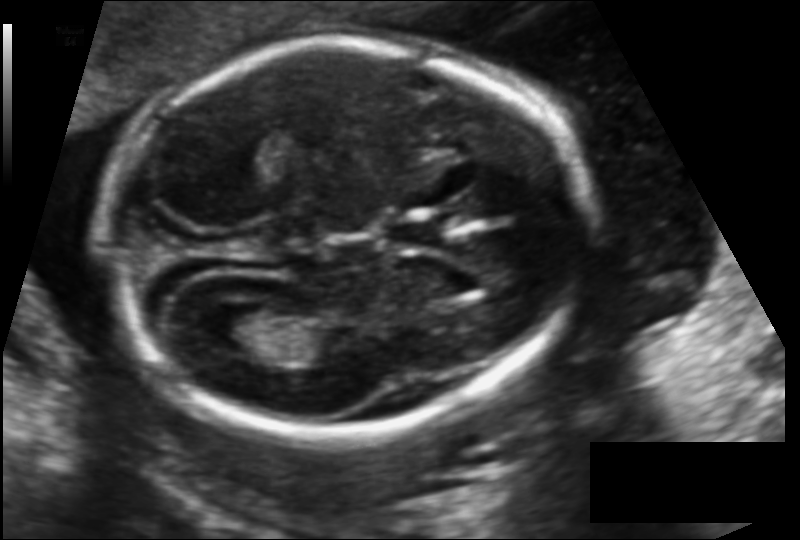
Fetal head ultrasound. Image width: 98.7 mm. Where is the lateral ventricle?

Lateral ventricle bounding box: [200,308,271,352]